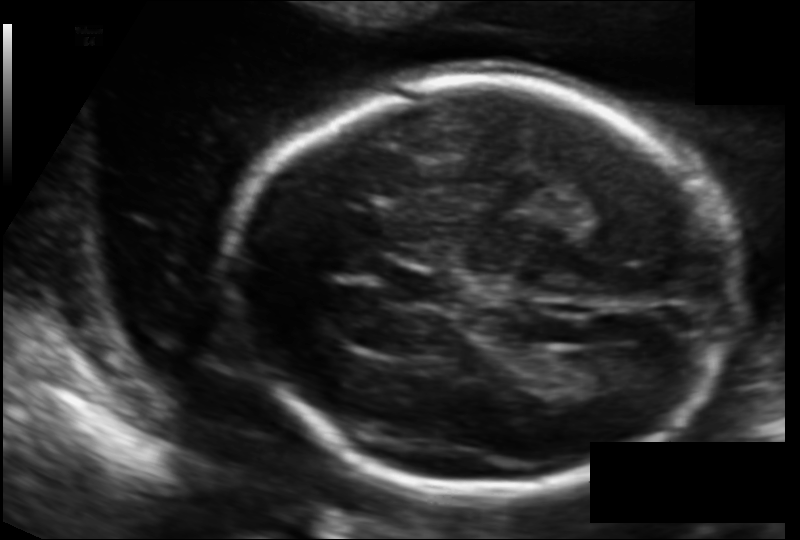
In this fetal head ultrasound, give the bounding box of the lateral ventricle. Image width: 100.4 mm.

[565,348,640,394]